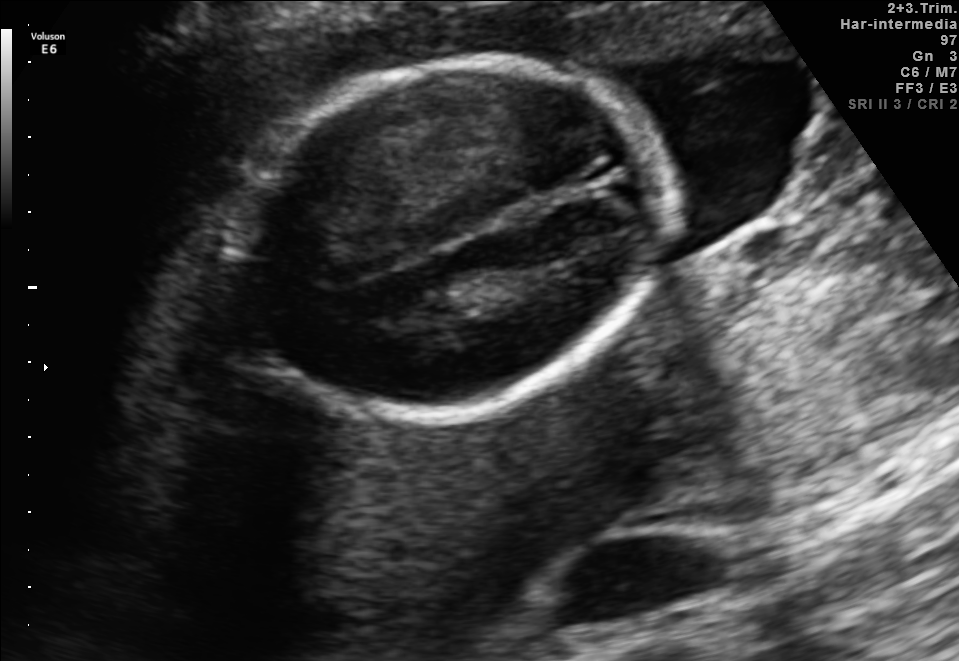
Fetal brain, trans-thalamic plane. Locate the fetal head.

Head: [231,61,668,414]